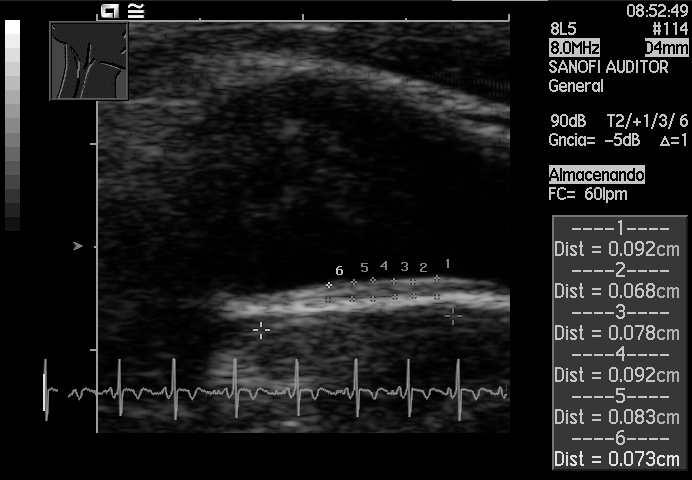
This is a 2D ultrasound frame. Does it show fetal abdomen, fetal brain, fetal femur, fetal thorax, maternal cervix, or other? If it's fetal brain and one of the three standard brain planes (trans-thalamic, trans-cerebellum, trans-ventricular), name which.

Other